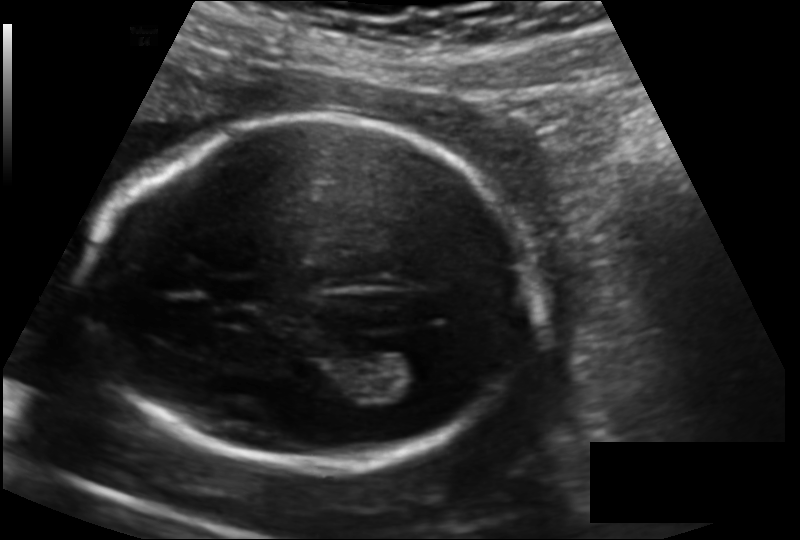
In this fetal head ultrasound, give bounding boxes for the head outline, cavum septum pellucidum (CSP), and lateral ventricle (LV), where visible. Image width: 111.4 mm.

Head: [86,118,529,465]
CSP: [210,277,262,303]
Lateral ventricle: [372,346,445,400]